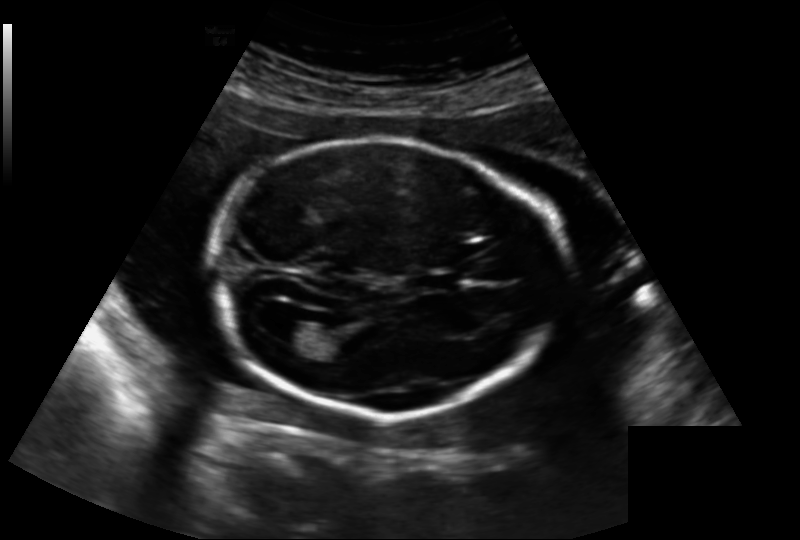
From this fetal ultrasound, estimate the head circumference (image width 150.3 mm).

Head circumference: 193.1 mm.